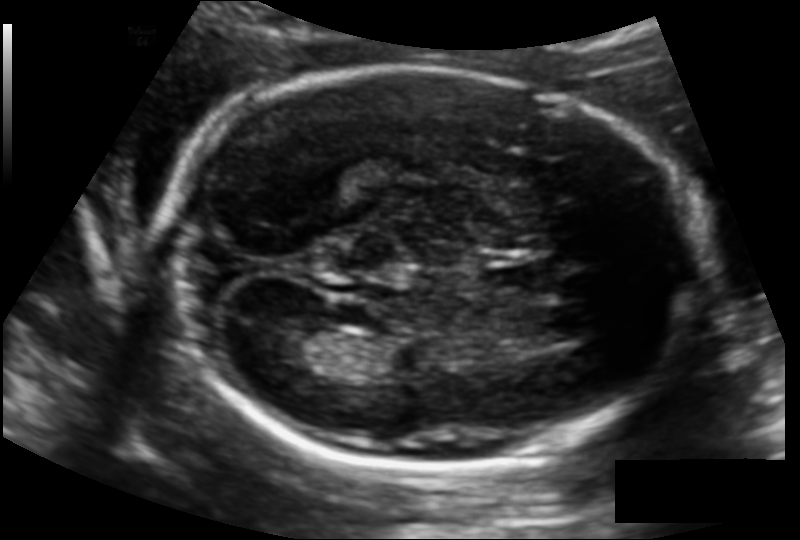
Measure the fetal head circumference shown in this ultrasound image. Image width: 103.6 mm.

Head circumference: 197.9 mm.